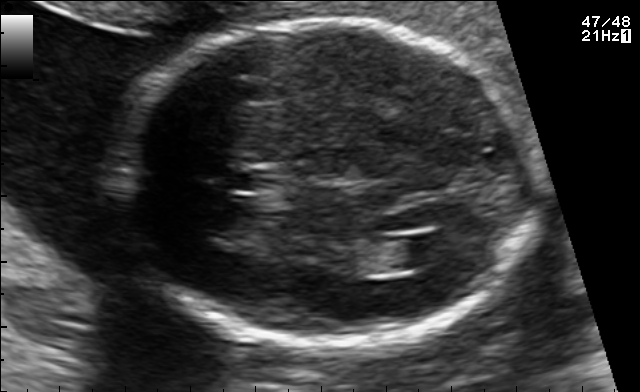
Fetal brain, trans-ventricular plane. Locate the fetal head and, if visible, the cavum septum pellucidum (CSP) and lateral ventricle (LV). Give bounding boxes as [x1,y1,x2,y2].

Head: [109,15,545,353]
CSP: [231,169,273,191]
Lateral ventricle: [392,230,453,269]